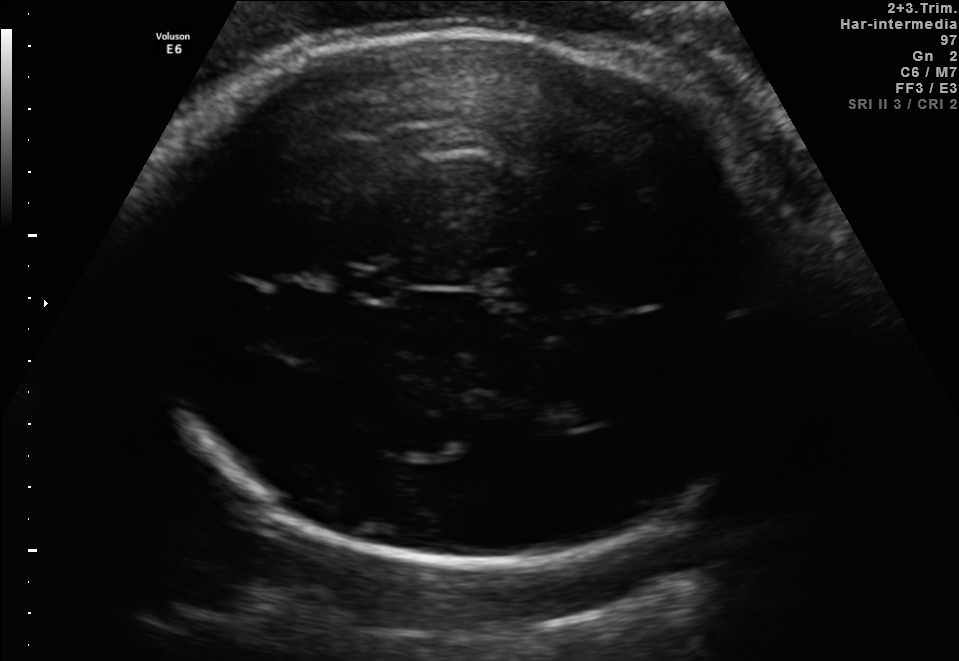
Fetal brain, trans-thalamic plane. Where is the fetal head?

Head bounding box: [130,29,799,564]